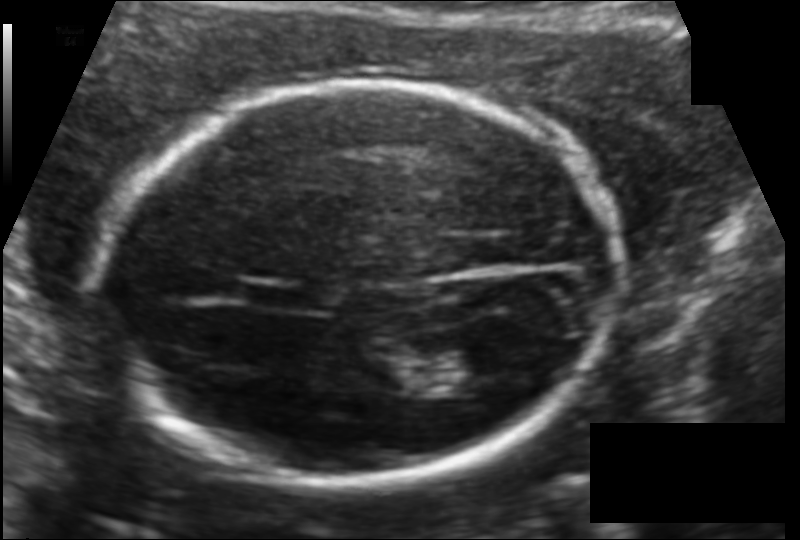
In this fetal head ultrasound, give the bounding box of the fetal head. Image width: 96.7 mm.

[104,83,624,480]